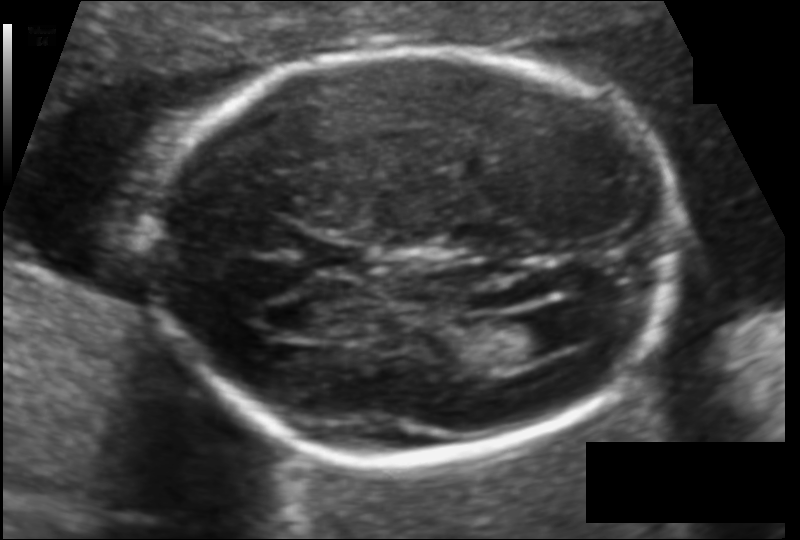
Fetal head ultrasound. Image width: 89.1 mm. Give [x1,y1,x2,y2] bounding boxes for each visible structure among: fetal head, CSP, LV.

Head: [152,48,677,462]
CSP: [309,239,369,277]
Lateral ventricle: [491,304,572,370]